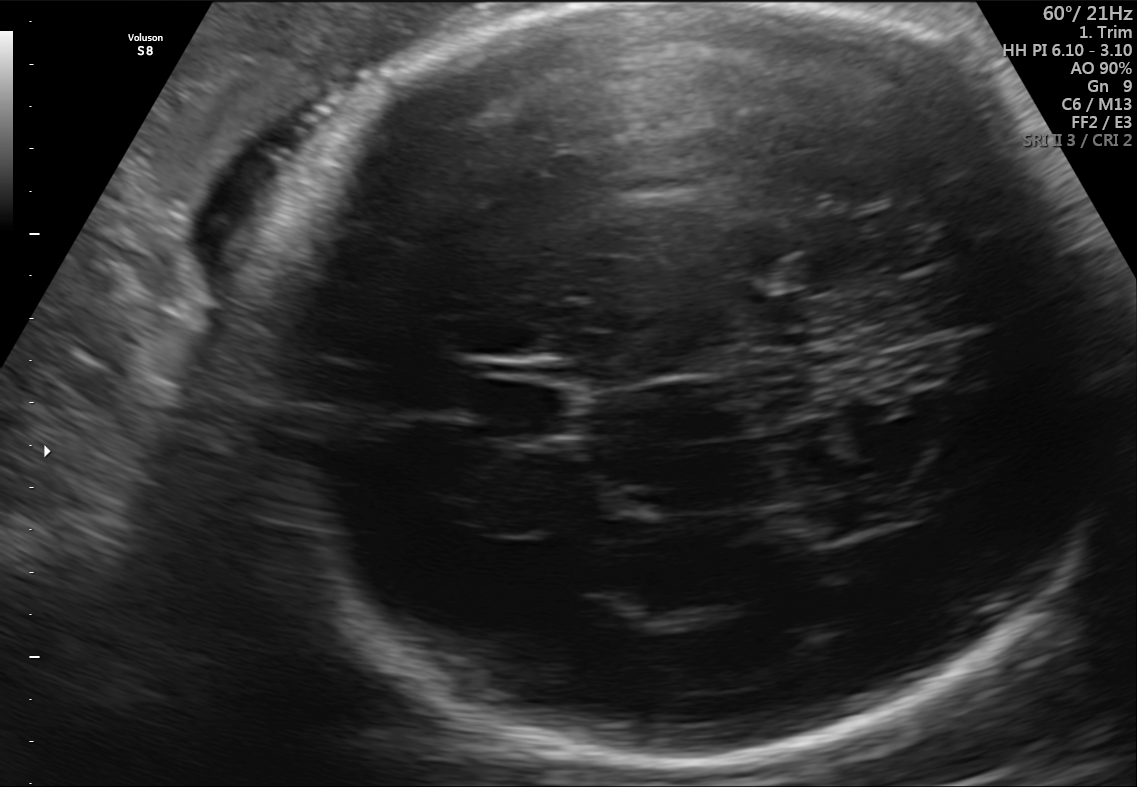
Fetal brain, trans-thalamic plane. Where is the cavum septum pellucidum?

CSP bounding box: [486,383,581,436]